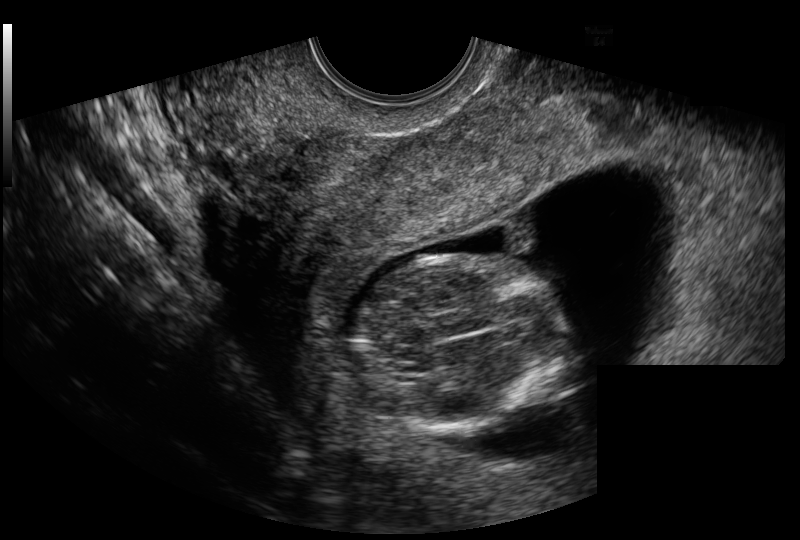
Estimate the fetal head circumference from this 2D ultrasound. Image width: 103.2 mm.

Head circumference: 82.6 mm.